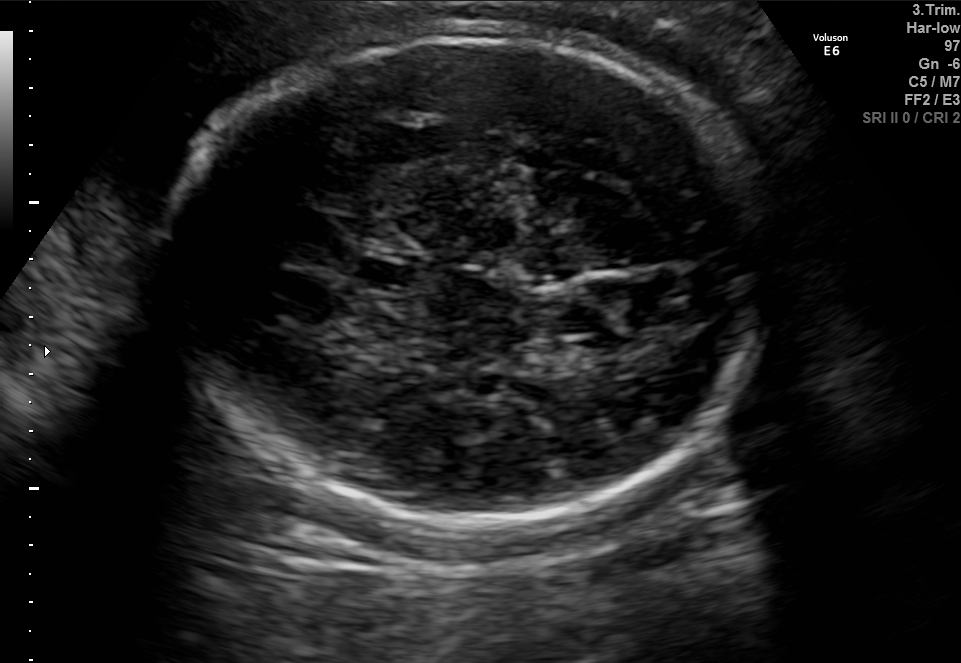
Fetal brain, trans-thalamic plane. Locate the cavum septum pellucidum.

CSP: [353,257,415,288]